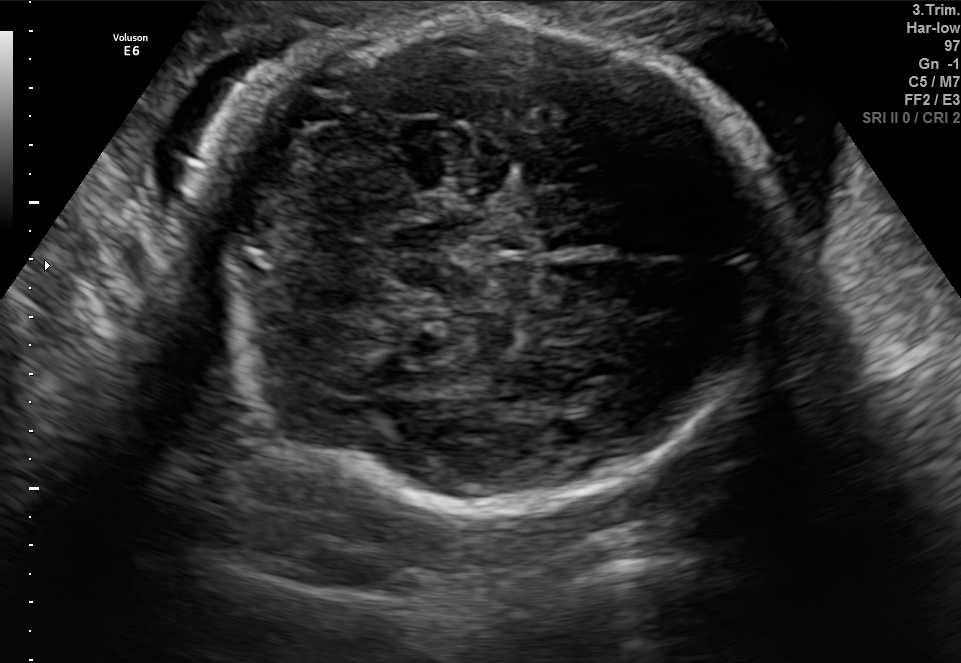
Fetal brain, trans-cerebellum plane. Locate the fetal head and, if visible, the cavum septum pellucidum (CSP) and lateral ventricle (LV). Give bounding boxes as [x1,y1,x2,y2].

Head: [184,15,775,502]